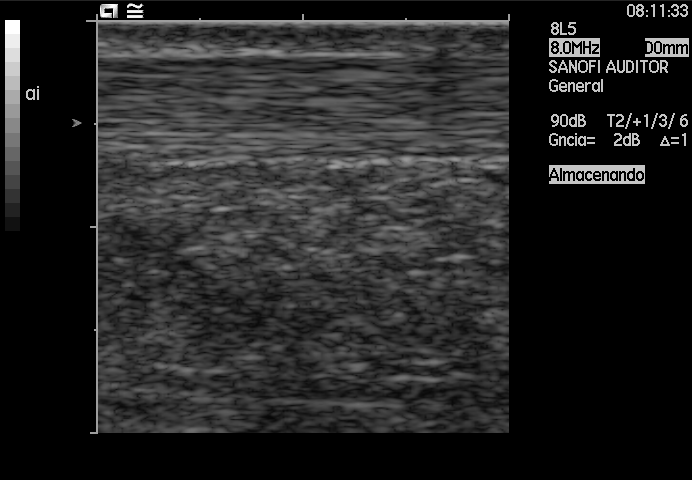
Identify the standard plane in this ultrasound image: fetal abdomen, fetal brain, fetal femur, fetal thorax, maternal cervix, or other. If it's fetal brain and one of the three standard brain planes (trans-thalamic, trans-cerebellum, trans-ventricular), name which.

Other